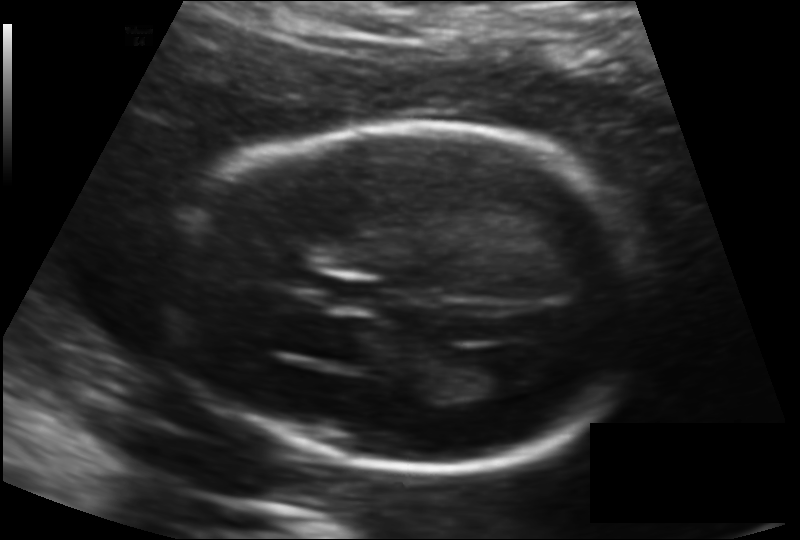
Fetal head ultrasound. Image width: 108.1 mm. Where is the fetal head?

Head bounding box: [166,123,649,469]